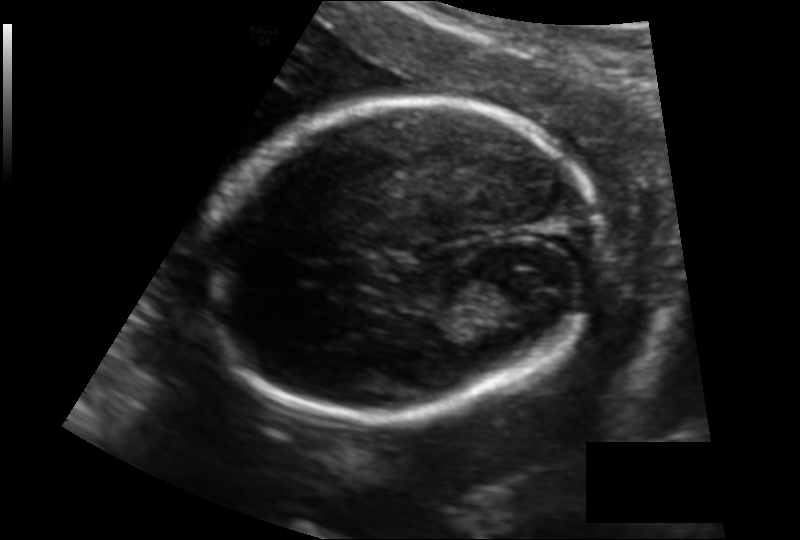
In this fetal head ultrasound, give bounding boxes for the head outline, cavum septum pellucidum (CSP), and lateral ventricle (LV), where visible. Image width: 112.2 mm.

Head: [199,102,600,420]